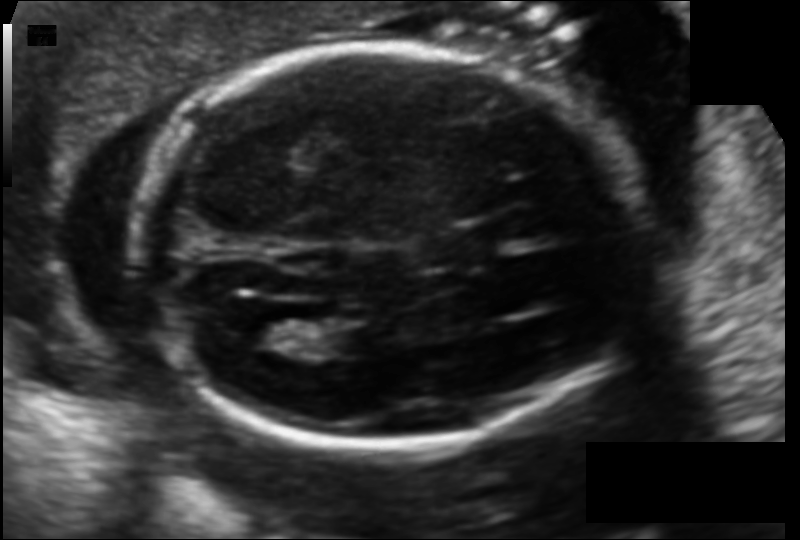
Measure the fetal head circumference shown in this ultrasound image. Image width: 96.5 mm.

Head circumference: 175.1 mm.